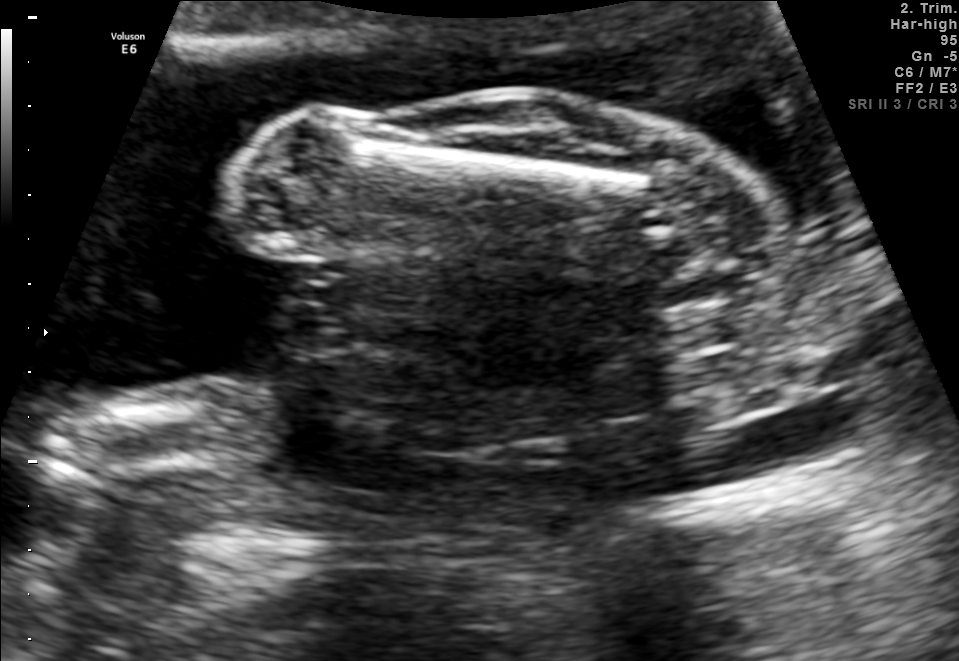
Classify this ultrasound image as one of these — fetal abdomen, fetal brain, fetal femur, fetal thorax, maternal cervix, or other. If it's fetal brain and one of the three standard brain planes (trans-thalamic, trans-cerebellum, trans-ventricular), name which.

Fetal femur